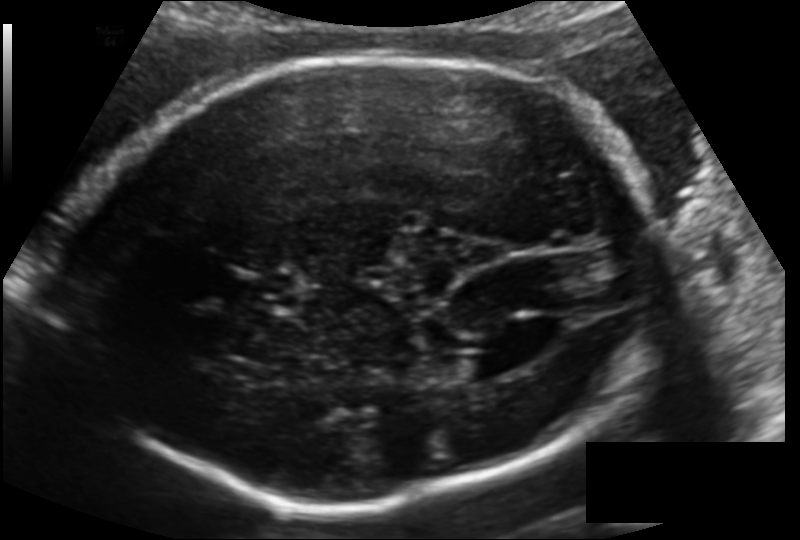
Fetal head ultrasound. Image width: 118.6 mm. Locate the fetal head.

Head: [61,57,662,507]